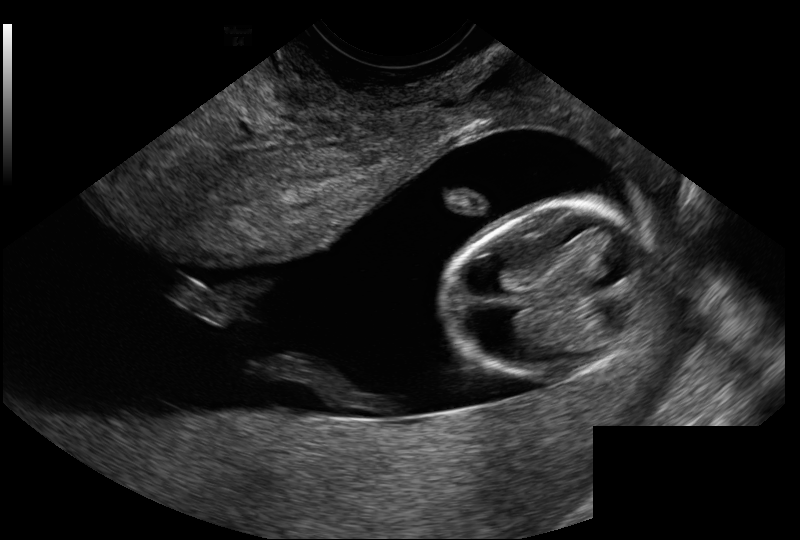
Measure the fetal head circumference shown in this ultrasound image. Image width: 91.5 mm.

Head circumference: 69.8 mm.